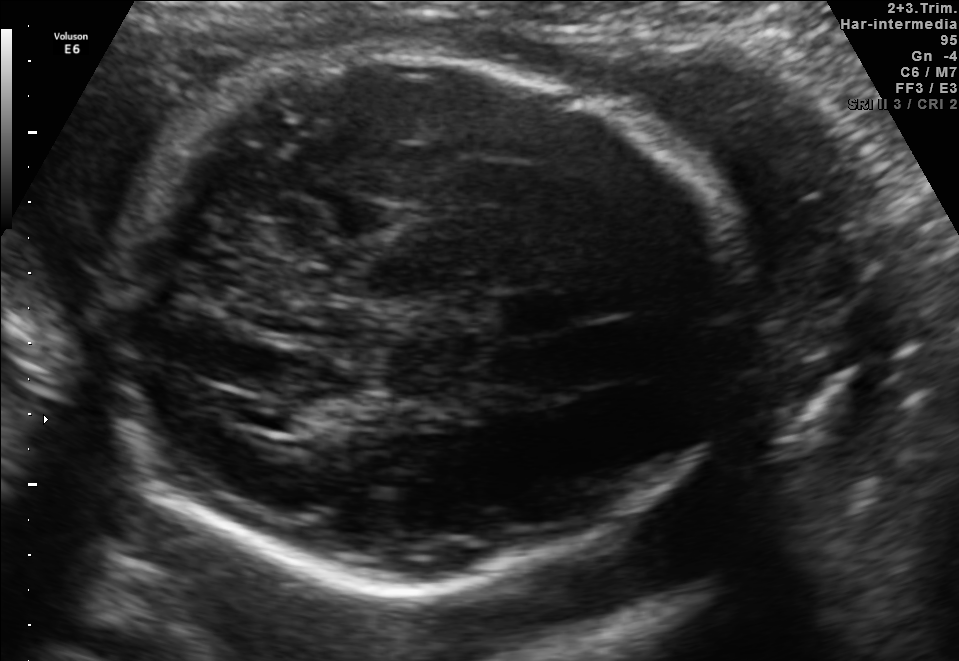
In this fetal brain, trans-thalamic plane, give the bounding box of the fetal head.

[113,52,734,591]